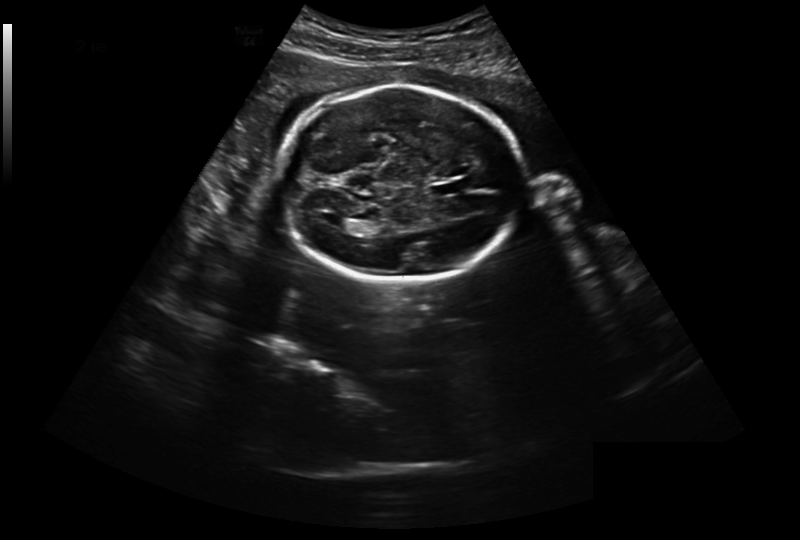
From this fetal ultrasound, estimate the head circumference (image width 241.1 mm).

Head circumference: 213.8 mm.